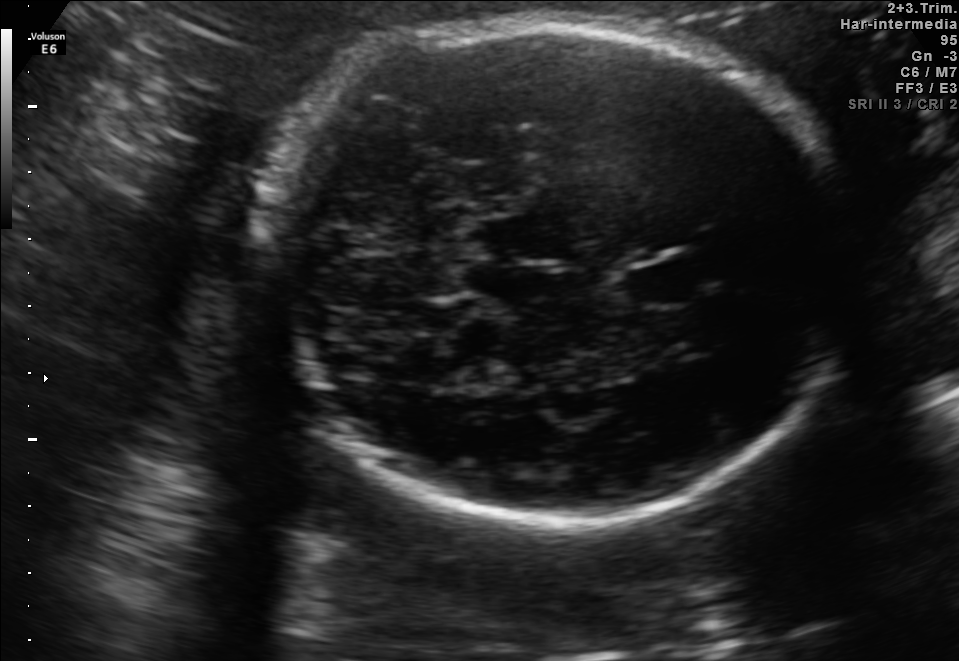
In this fetal brain, trans-cerebellum plane, give the bounding box of the fetal head.

[263,16,856,525]